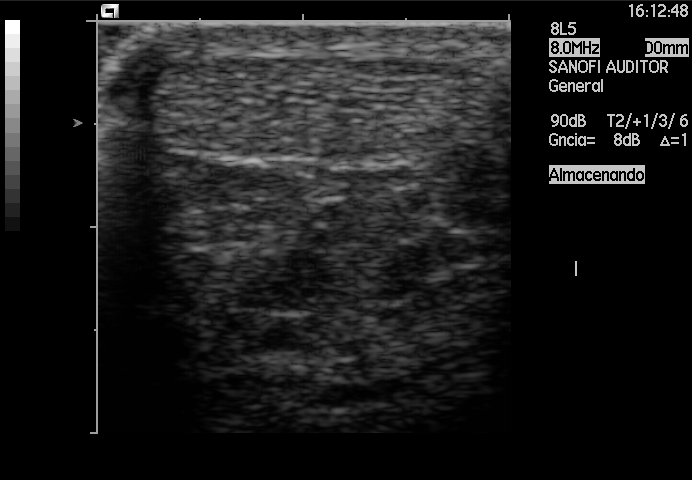
Which standard ultrasound plane is shown: fetal abdomen, fetal brain, fetal femur, fetal thorax, maternal cervix, or other? If it's fetal brain and one of the three standard brain planes (trans-thalamic, trans-cerebellum, trans-ventricular), name which.

Other